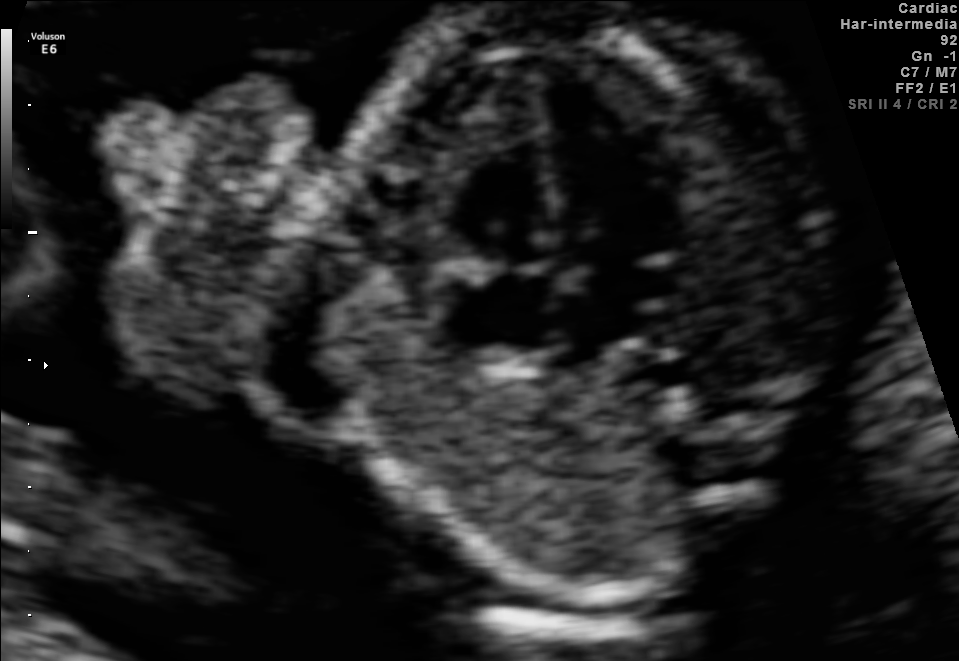
This is a 2D ultrasound frame. Does it show fetal abdomen, fetal brain, fetal femur, fetal thorax, maternal cervix, or other? If it's fetal brain and one of the three standard brain planes (trans-thalamic, trans-cerebellum, trans-ventricular), name which.

Fetal thorax